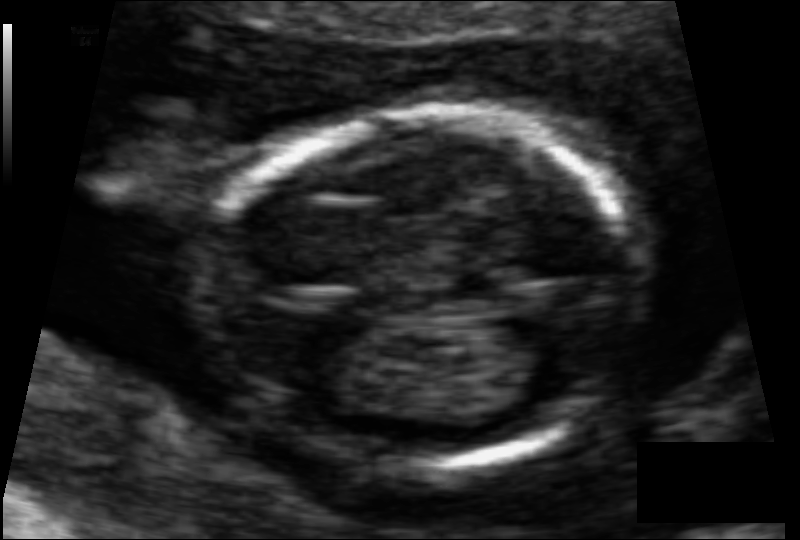
Fetal head ultrasound. Image width: 52.3 mm. Locate the fetal head.

Head: [206,109,642,475]